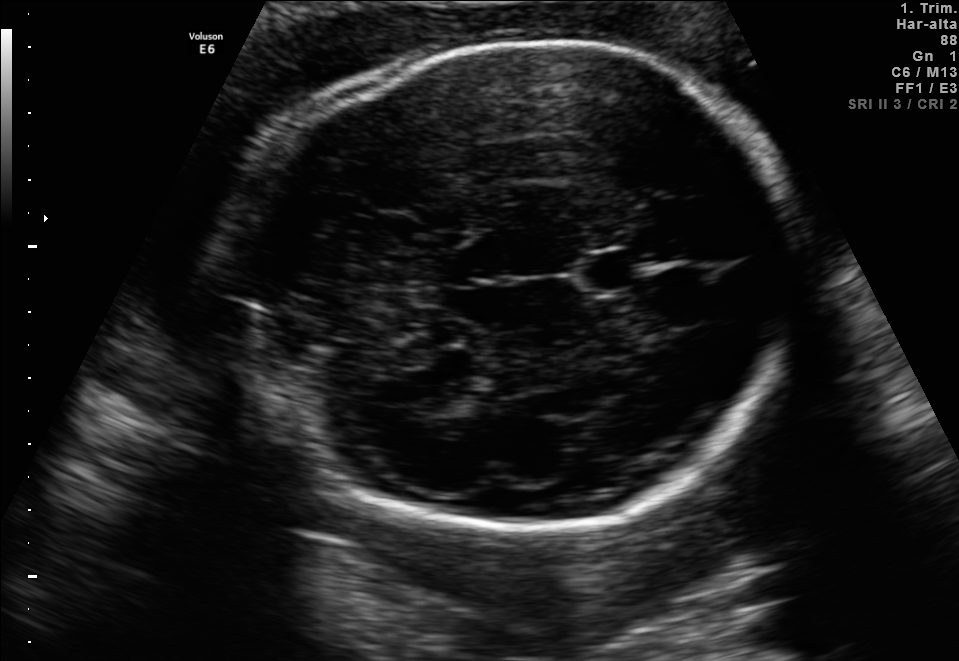
Fetal brain, trans-thalamic plane. Where is the fetal head?

Head bounding box: [228,40,799,527]